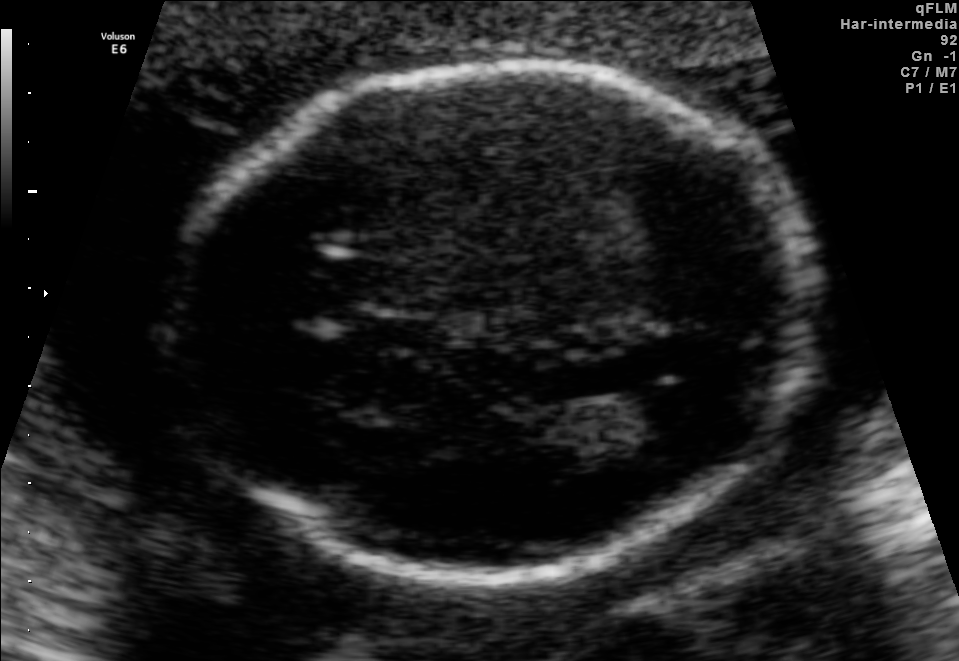
In this fetal brain, trans-ventricular plane, give bounding boxes for the head outline, cavum septum pellucidum (CSP), and lateral ventricle (LV), where visible.

Head: [159,58,826,589]